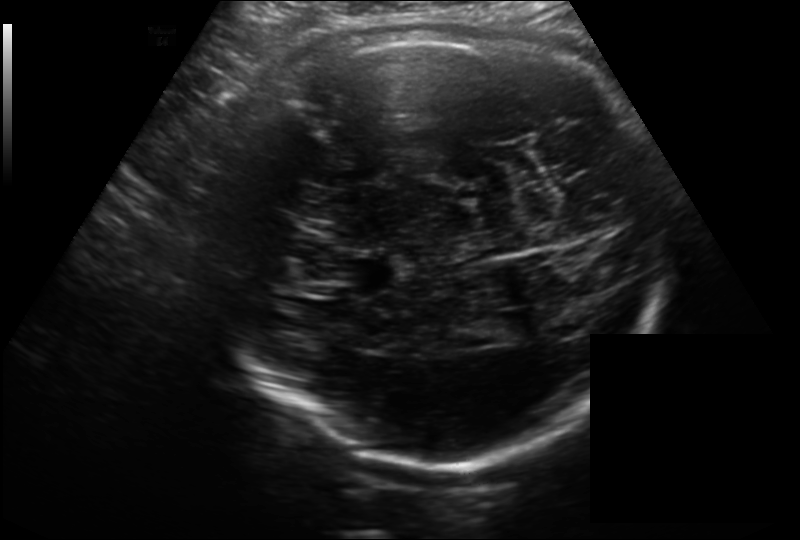
In this fetal head ultrasound, give the bounding box of the fetal head. Image width: 171.5 mm.

[218,16,664,459]